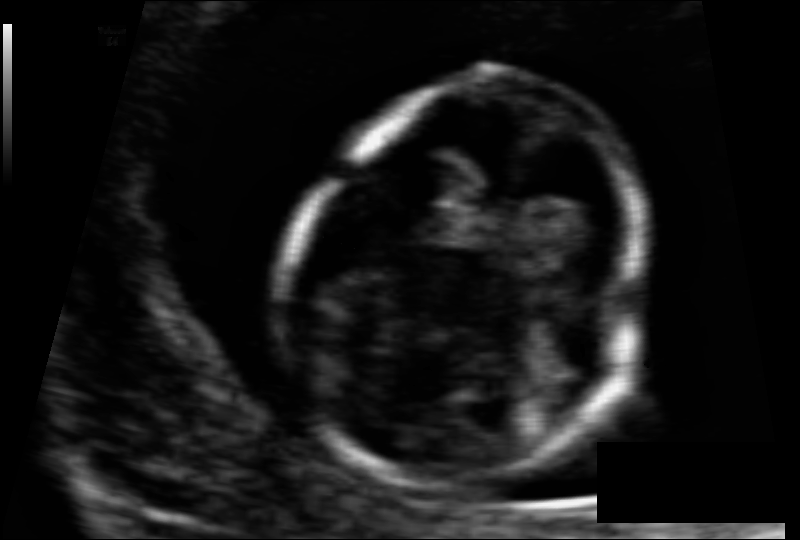
In this fetal head ultrasound, give the bounding box of the fetal head. Image width: 50.2 mm.

[288,77,649,481]